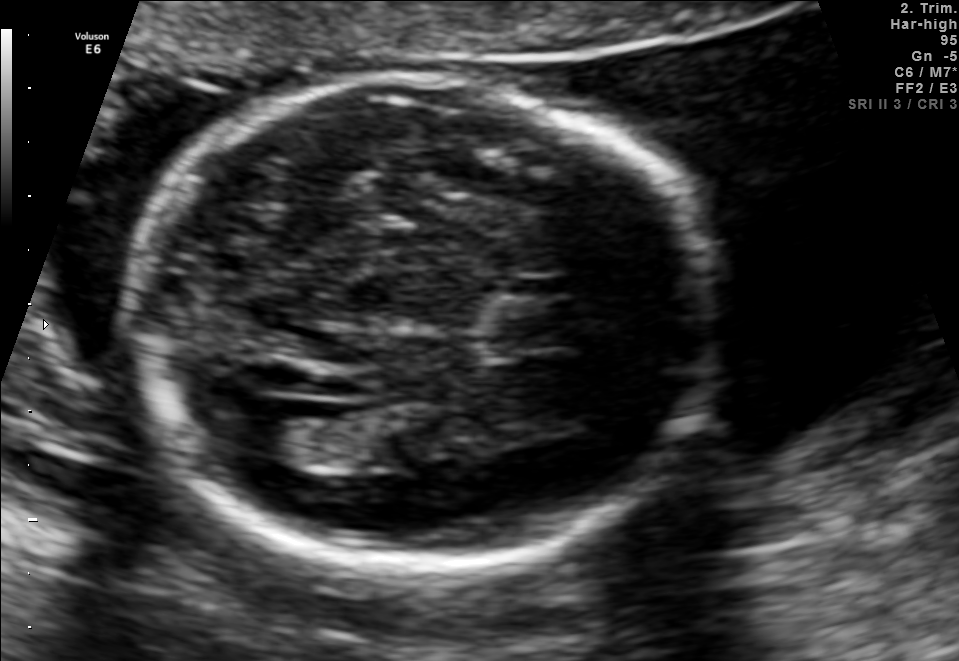
Fetal brain, trans-ventricular plane. Locate the fetal head.

Head: [117,80,724,579]